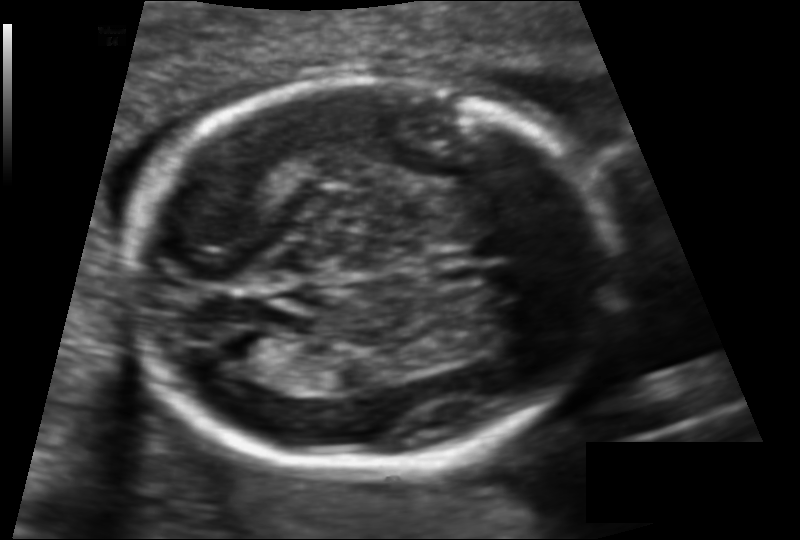
What is the fetal head circumference? Image width is 94.9 mm.

170.4 mm